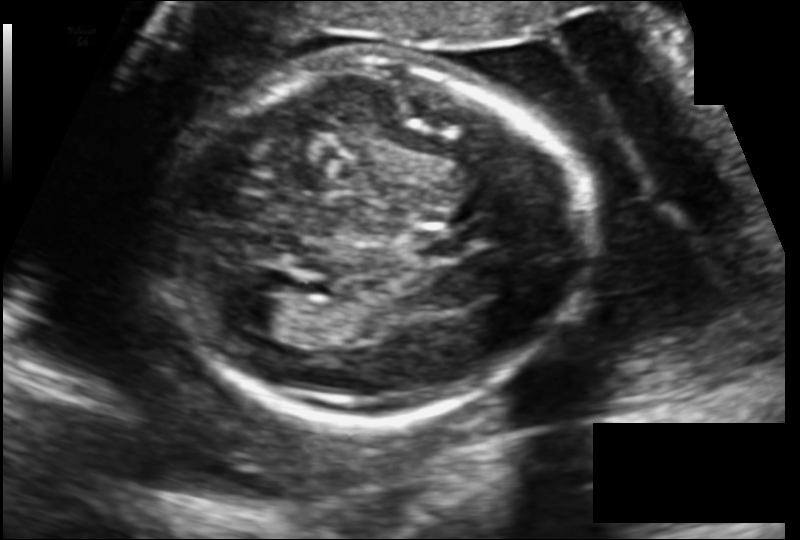
From this fetal ultrasound, estimate the head circumference (image width 110.0 mm).

Head circumference: 174.6 mm.